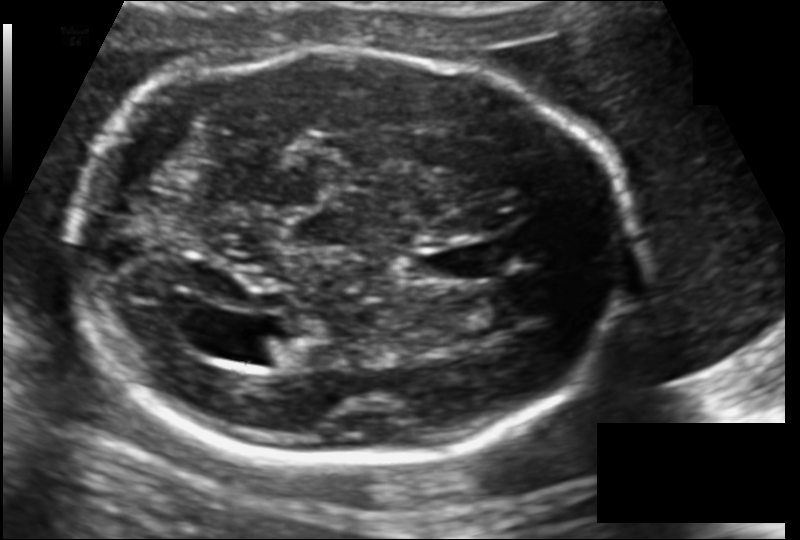
From this fetal ultrasound, estimate the head circumference (image width 110.0 mm).

Head circumference: 218.7 mm.